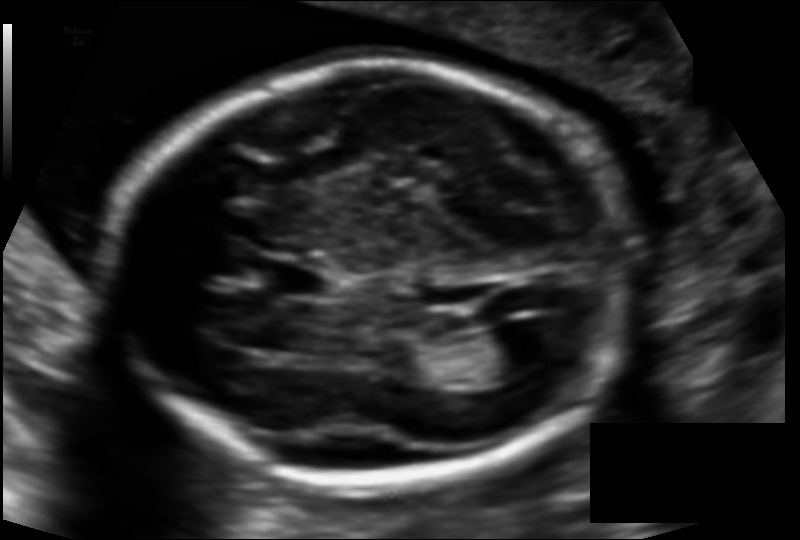
In this fetal head ultrasound, give the bounding box of the lateral ventricle. Image width: 96.7 mm.

[467,318,554,385]